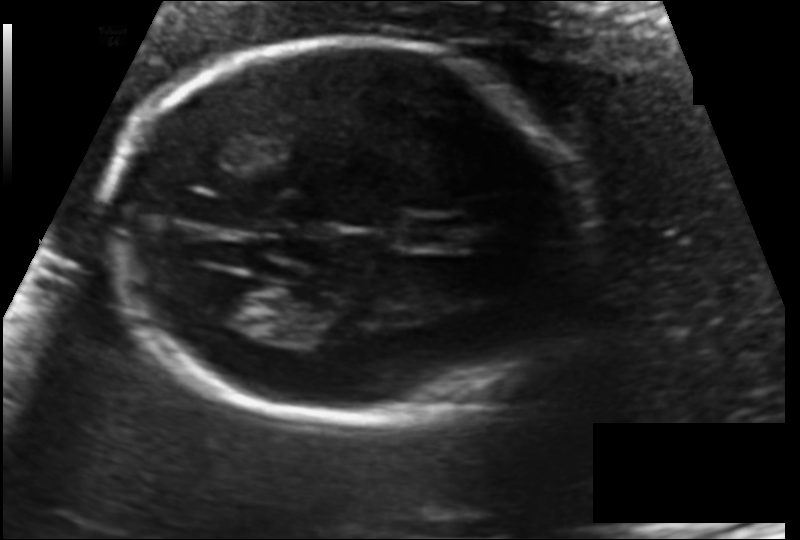
Fetal head ultrasound. Image width: 97.9 mm. Locate the lateral ventricle.

Lateral ventricle: [195,270,282,335]